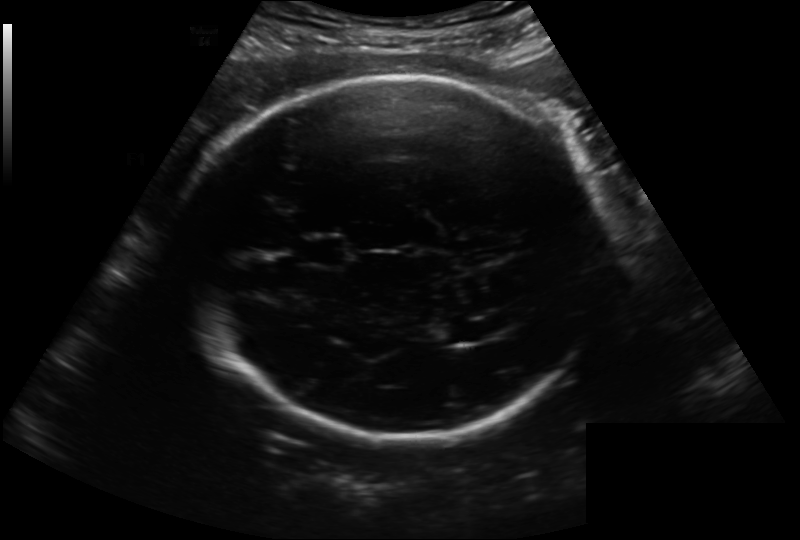
Fetal head ultrasound. Image width: 177.3 mm. Where is the fetal head?

Head bounding box: [179,74,607,436]